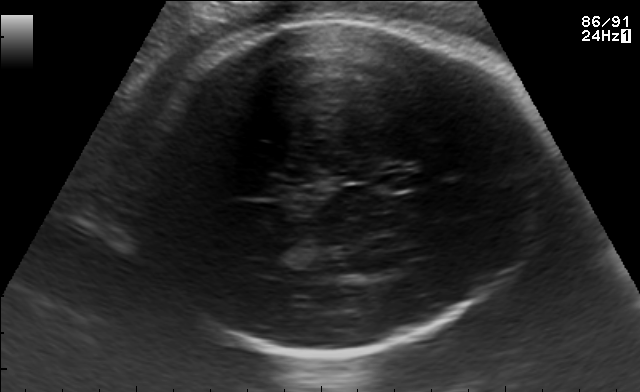
In this fetal brain, trans-thalamic plane, give bounding boxes for the head outline, cavum septum pellucidum (CSP), and lateral ventricle (LV), where visible.

Head: [118,21,545,353]
CSP: [380,167,426,194]